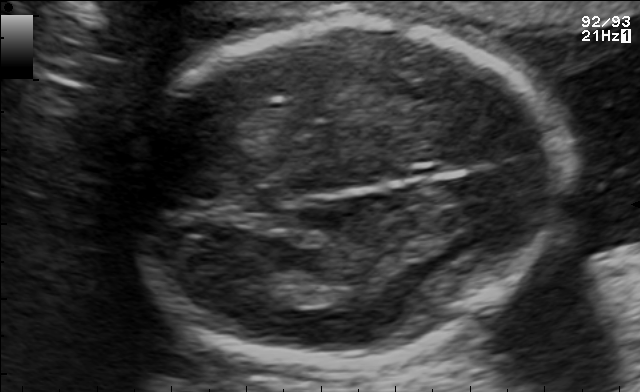
Fetal brain, trans-thalamic plane. Locate the lateral ventricle.

Lateral ventricle: [250,285,305,308]